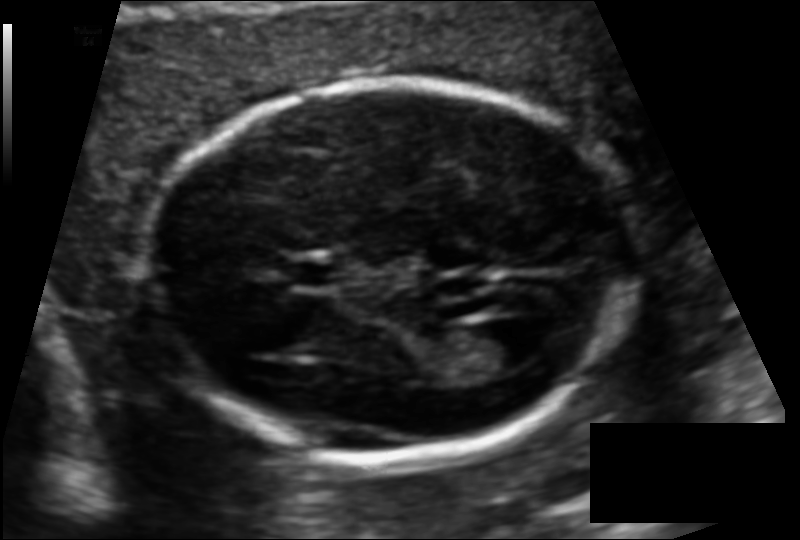
Fetal head ultrasound. Image width: 88.0 mm. Where is the cavum septum pellucidum?

CSP bounding box: [288,262,339,285]